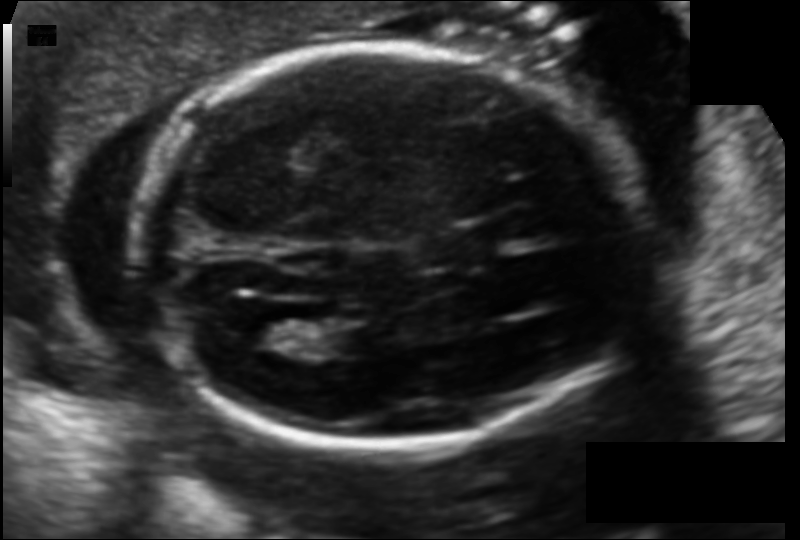
Fetal head ultrasound. Image width: 96.5 mm. Locate the fetal head and, if visible, the cavum septum pellucidum (CSP) and lateral ventricle (LV). Give bounding boxes as [x1,y1,x2,y2].

Head: [137,45,633,451]
CSP: [421,230,485,272]
Lateral ventricle: [243,314,301,353]